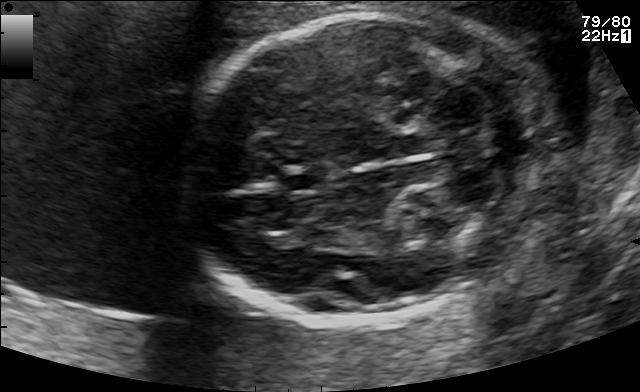
Fetal brain, trans-cerebellum plane. Where is the cavum septum pellucidum?

CSP bounding box: [277,165,332,196]